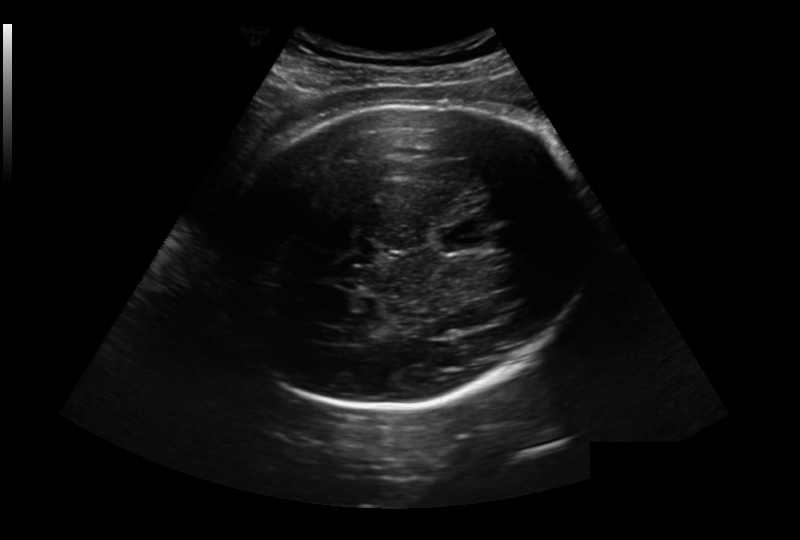
Measure the fetal head circumference shown in this ultrasound image. Image width: 224.8 mm.

Head circumference: 305.2 mm.